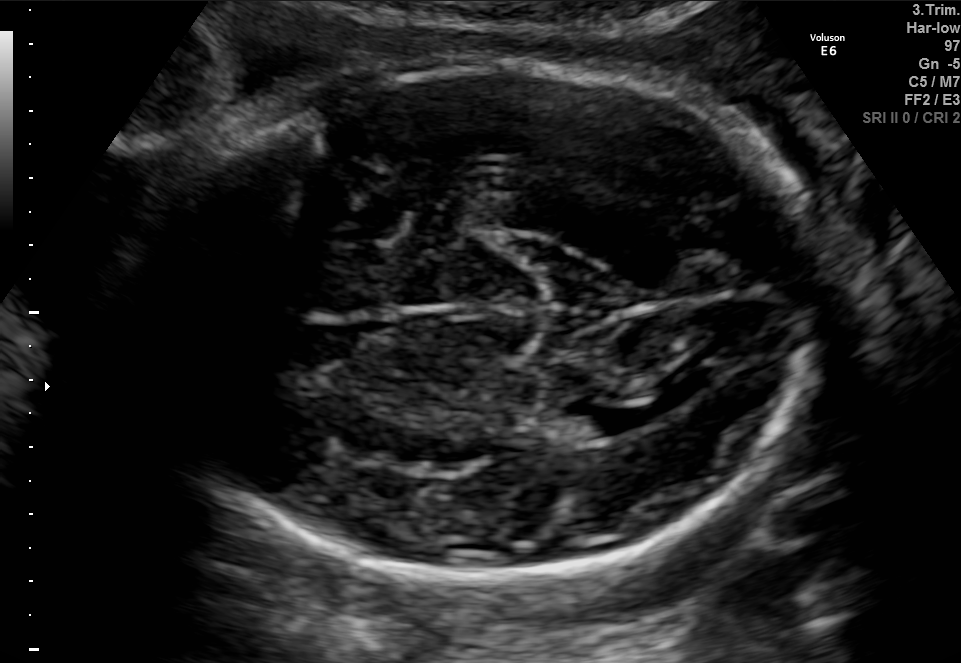
In this fetal brain, trans-thalamic plane, give bounding boxes for the head outline, cavum septum pellucidum (CSP), and lateral ventricle (LV), where visible.

Head: [129,50,846,583]
Lateral ventricle: [571,398,648,444]